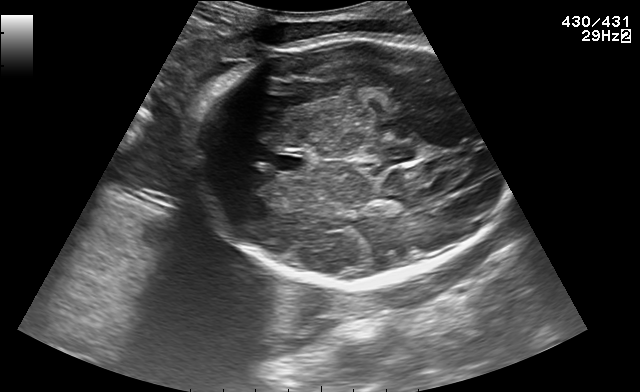
In this fetal brain, trans-thalamic plane, give the bounding box of the cavum septum pellucidum.

[272,151,307,171]